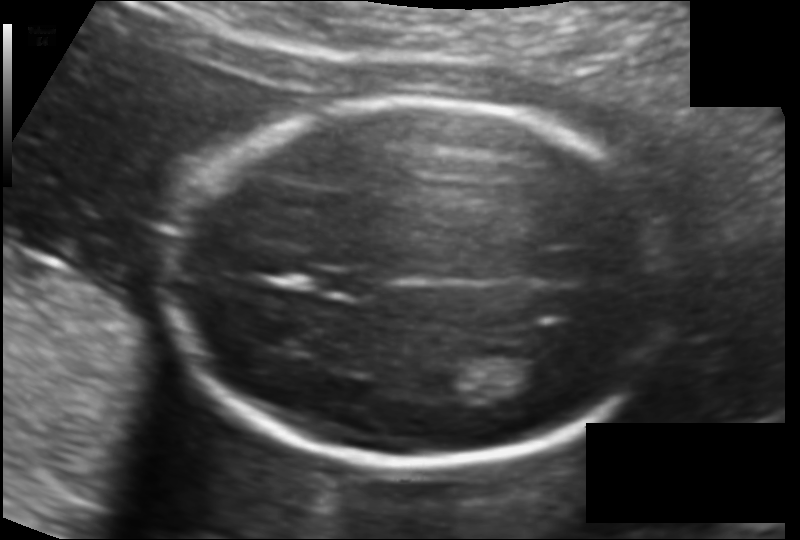
What is the fetal head circumference? Image width is 97.1 mm.

169.7 mm